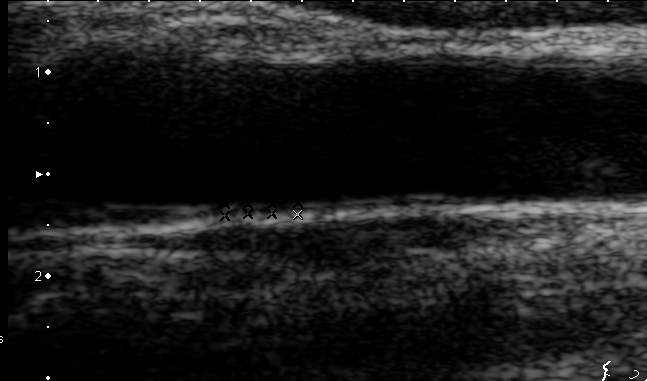
Classify this ultrasound image as one of these — fetal abdomen, fetal brain, fetal femur, fetal thorax, maternal cervix, or other. If it's fetal brain and one of the three standard brain planes (trans-thalamic, trans-cerebellum, trans-ventricular), name which.

Other